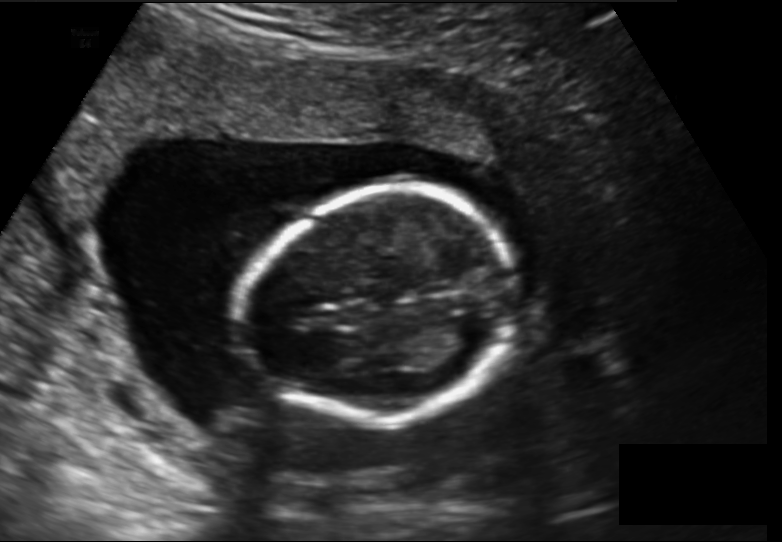
In this fetal head ultrasound, give bounding boxes for the head outline, cavum septum pellucidum (CSP), and lateral ventricle (LV), where visible. Image width: 122.9 mm.

Head: [245,188,519,423]